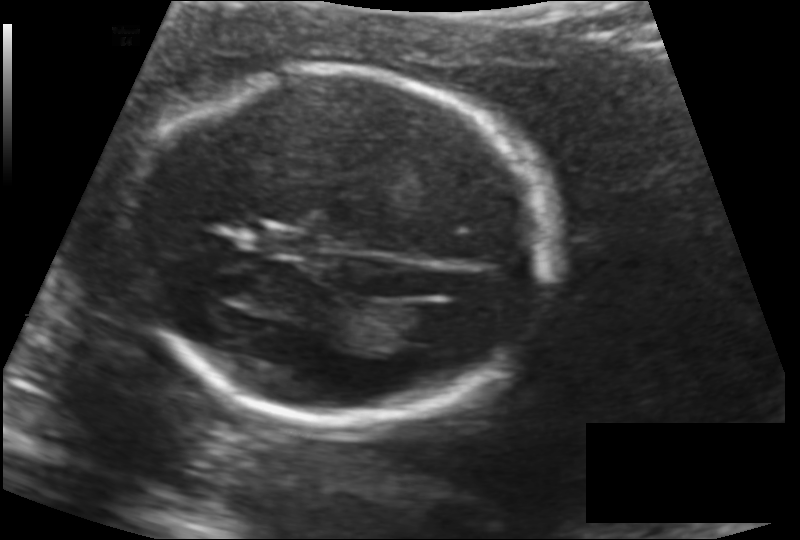
Fetal head ultrasound. Image width: 105.6 mm. Where is the cavum septum pellucidum?

CSP bounding box: [265,231,310,256]